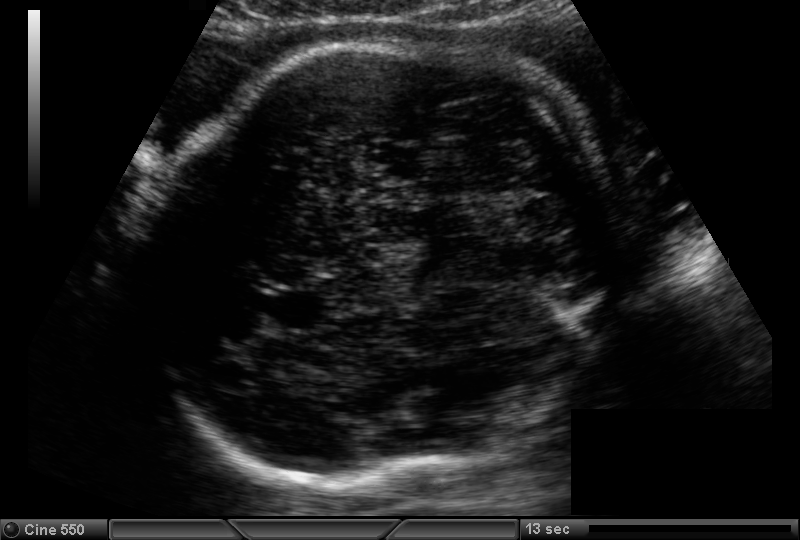
Fetal head ultrasound. Image width: 144.1 mm. Locate the fetal head and, if visible, the cavum septum pellucidum (CSP) and lateral ventricle (LV). Give bounding boxes as [x1,y1,x2,y2].

Head: [142,43,608,484]